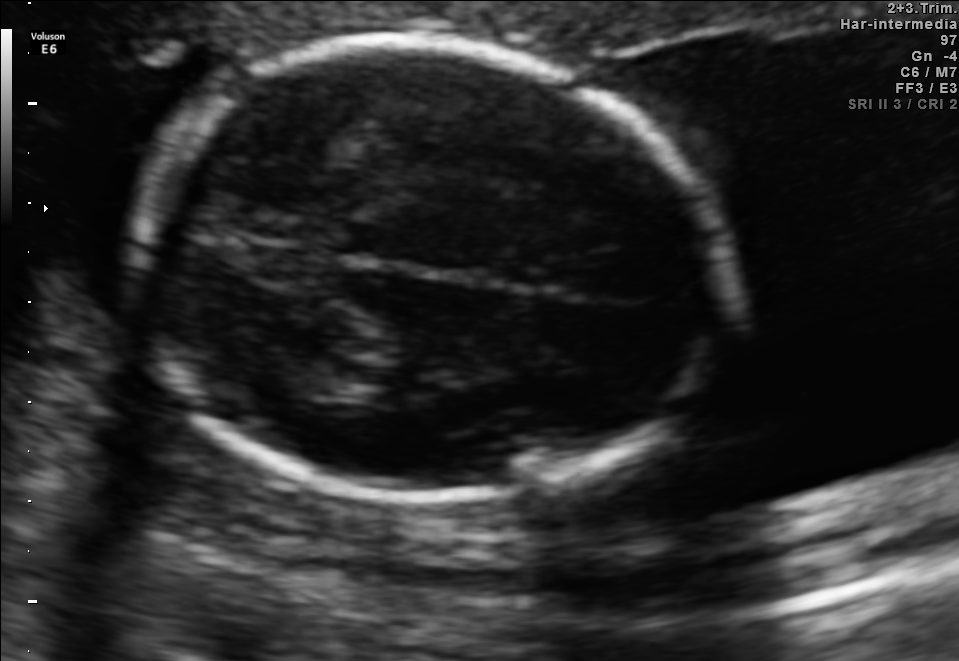
Fetal brain, trans-thalamic plane. Where is the fetal head?

Head bounding box: [137,41,716,498]